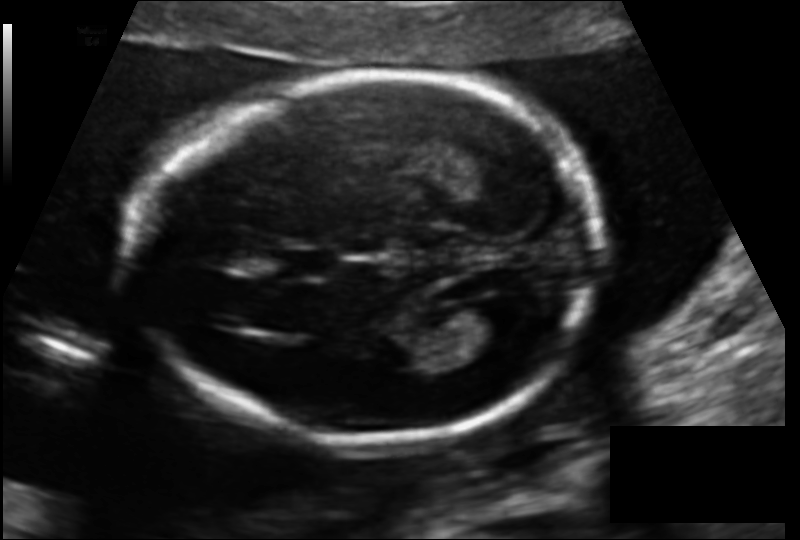
In this fetal head ultrasound, give the bounding box of the fetal head. Image width: 100.2 mm.

[138,76,597,441]